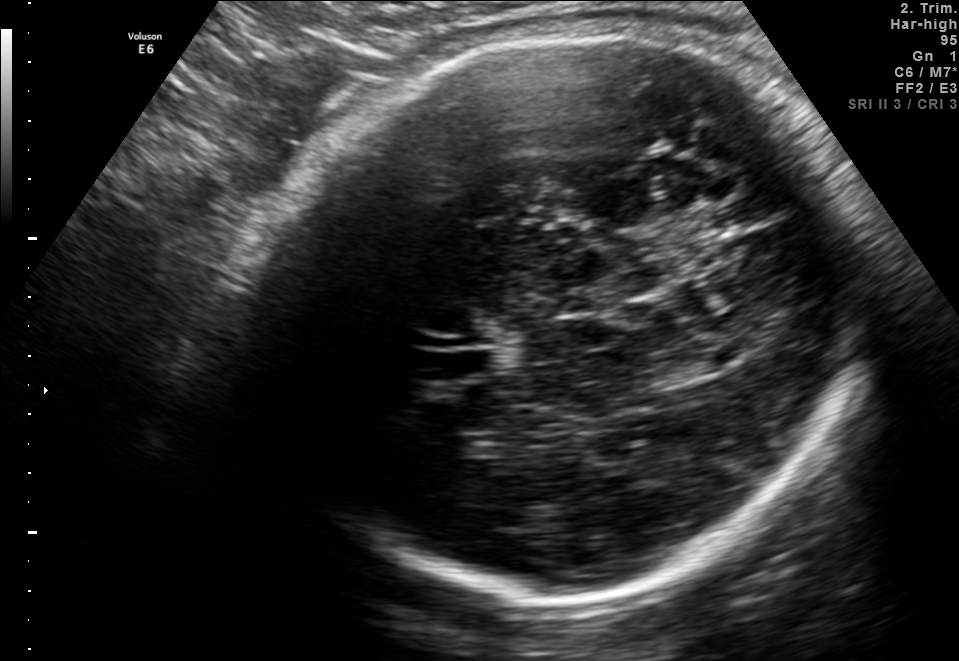
Fetal brain, trans-thalamic plane. Locate the fetal head and, if visible, the cavum septum pellucidum (CSP) and lateral ventricle (LV). Give bounding boxes as [x1,y1,x2,y2].

Head: [232,32,867,597]
Lateral ventricle: [670,348,723,383]